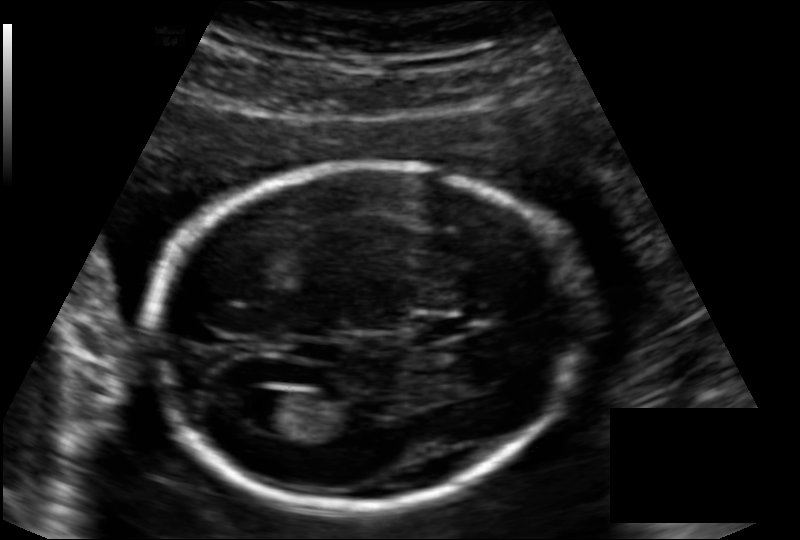
In this fetal head ultrasound, give bounding boxes for the head outline, cavum septum pellucidum (CSP), and lateral ventricle (LV), where visible. Image width: 108.5 mm.

Head: [148,162,578,504]
CSP: [411,313,469,342]
Lateral ventricle: [232,386,302,435]